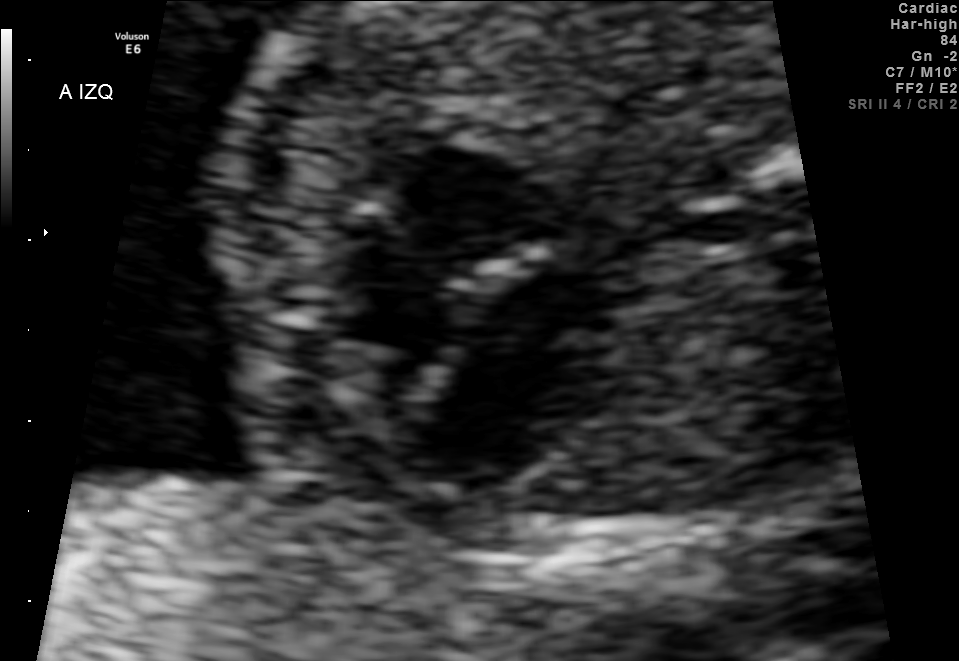
Identify the standard plane in this ultrasound image: fetal abdomen, fetal brain, fetal femur, fetal thorax, maternal cervix, or other. If it's fetal brain and one of the three standard brain planes (trans-thalamic, trans-cerebellum, trans-ventricular), name which.

Fetal thorax